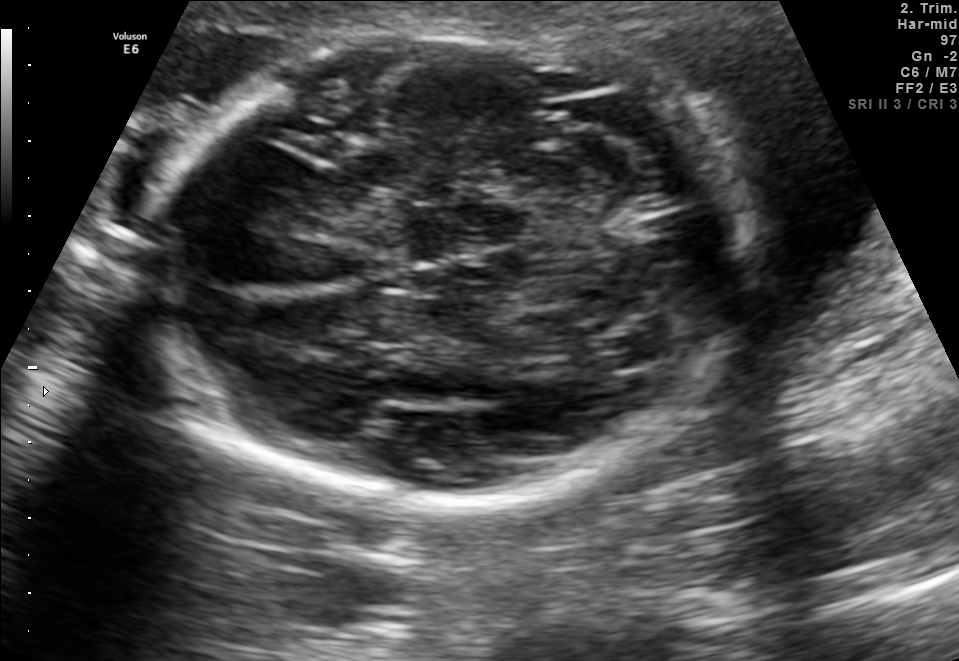
In this fetal brain, trans-thalamic plane, give bounding boxes for the head outline, cavum septum pellucidum (CSP), and lateral ventricle (LV), where visible.

Head: [140,31,753,496]